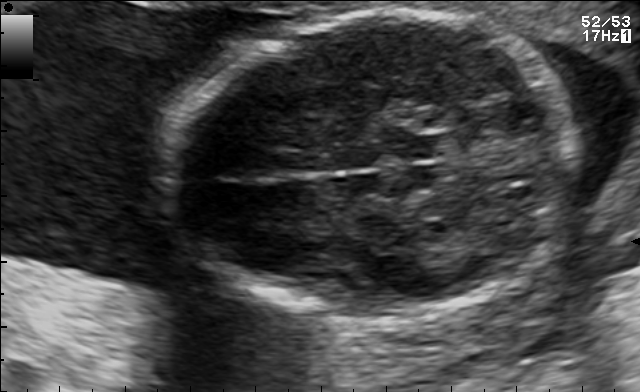
Fetal brain, trans-thalamic plane. Where is the fetal head?

Head bounding box: [166,11,578,321]